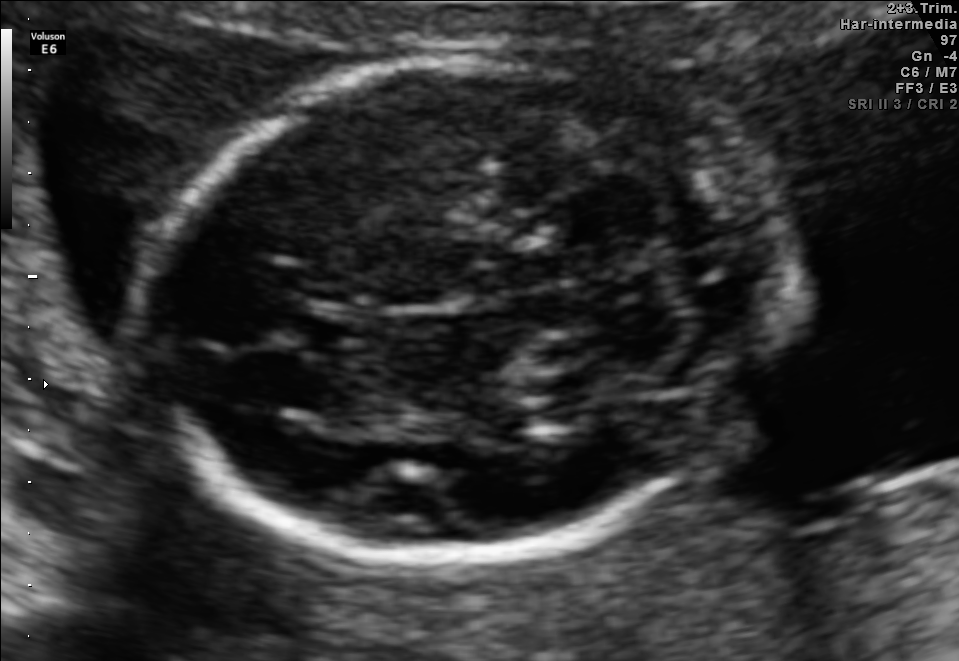
Which standard ultrasound plane is shown: fetal abdomen, fetal brain, fetal femur, fetal thorax, maternal cervix, or other? If it's fetal brain and one of the three standard brain planes (trans-thalamic, trans-cerebellum, trans-ventricular), name which.

Fetal brain (trans-cerebellum plane)